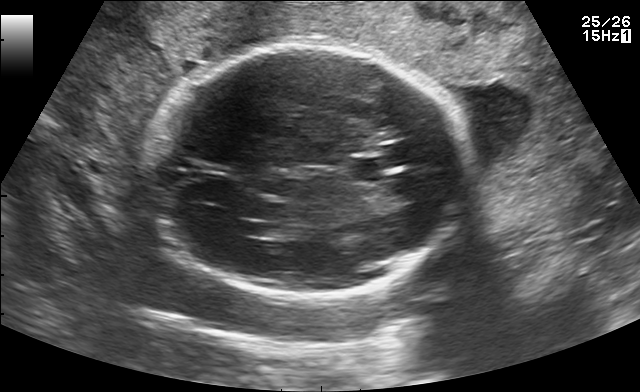
Fetal brain, trans-ventricular plane. Locate the cavum septum pellucidum.

CSP: [341,156,396,183]